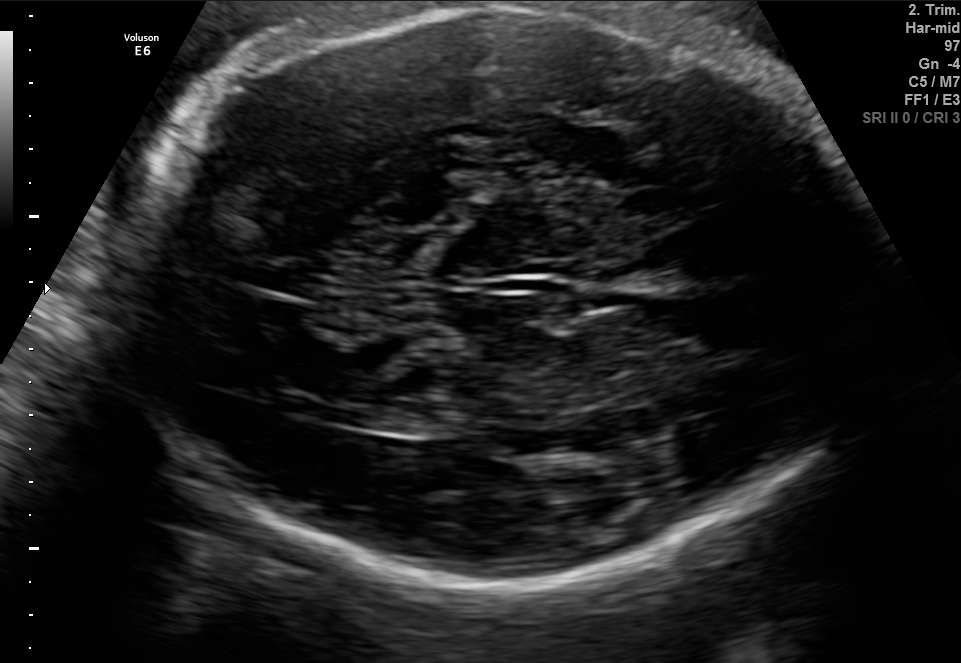
Classify this ultrasound image as one of these — fetal abdomen, fetal brain, fetal femur, fetal thorax, maternal cervix, or other. If it's fetal brain and one of the three standard brain planes (trans-thalamic, trans-cerebellum, trans-ventricular), name which.

Fetal brain (trans-thalamic plane)